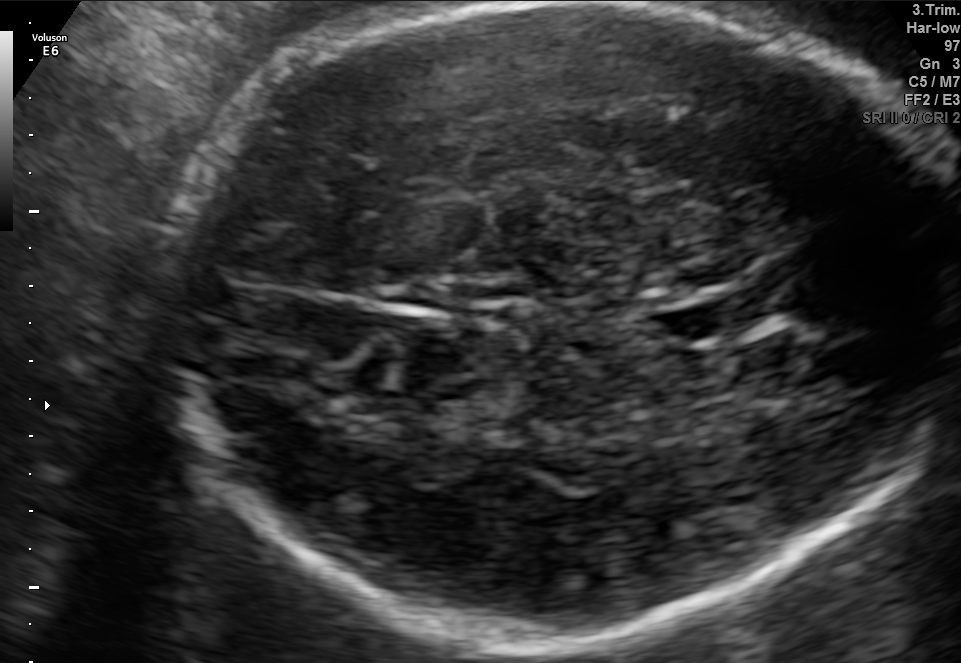
Fetal brain, trans-thalamic plane. Locate the cavum septum pellucidum.

CSP: [663,296,746,343]